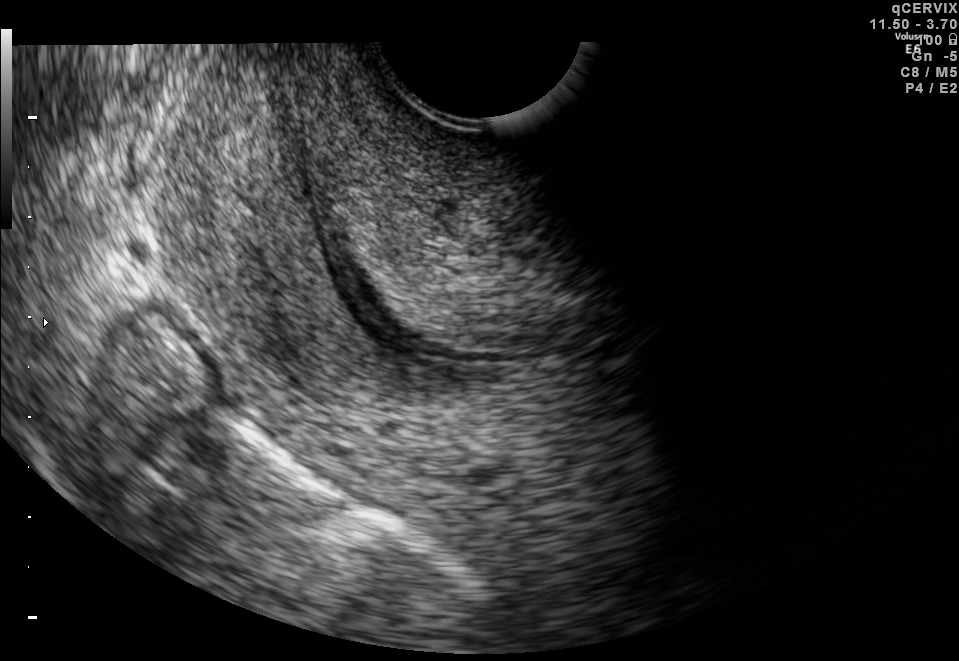
This is a 2D ultrasound frame. Does it show fetal abdomen, fetal brain, fetal femur, fetal thorax, maternal cervix, or other? If it's fetal brain and one of the three standard brain planes (trans-thalamic, trans-cerebellum, trans-ventricular), name which.

Maternal cervix